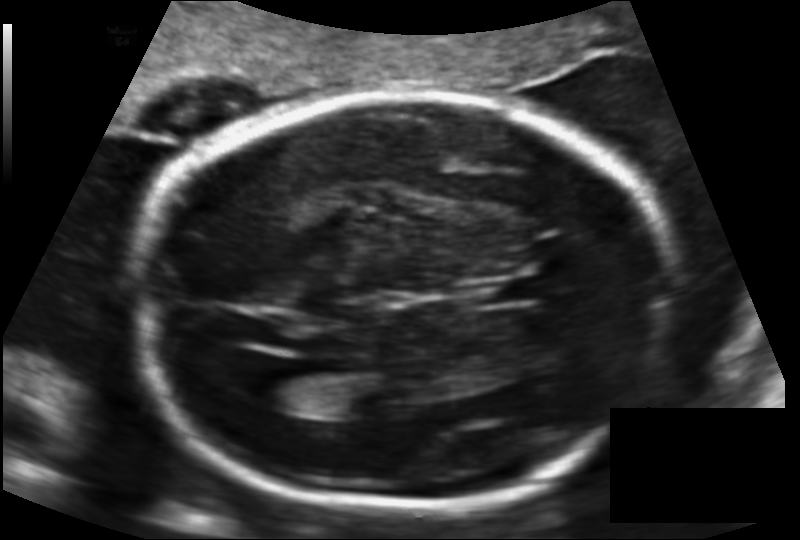
Estimate the fetal head circumference from this 2D ultrasound.

Head circumference: 221.3 mm (image width 113.0 mm).